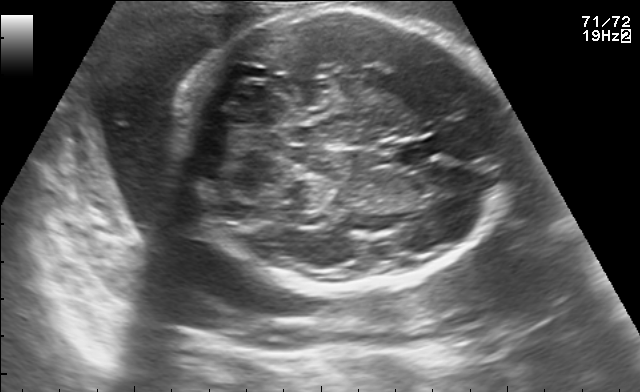
Fetal brain, trans-cerebellum plane. Locate the fetal head and, if visible, the cavum septum pellucidum (CSP) and lateral ventricle (LV). Give bounding boxes as [x1,y1,x2,y2].

Head: [183,9,511,292]
CSP: [389,134,441,169]